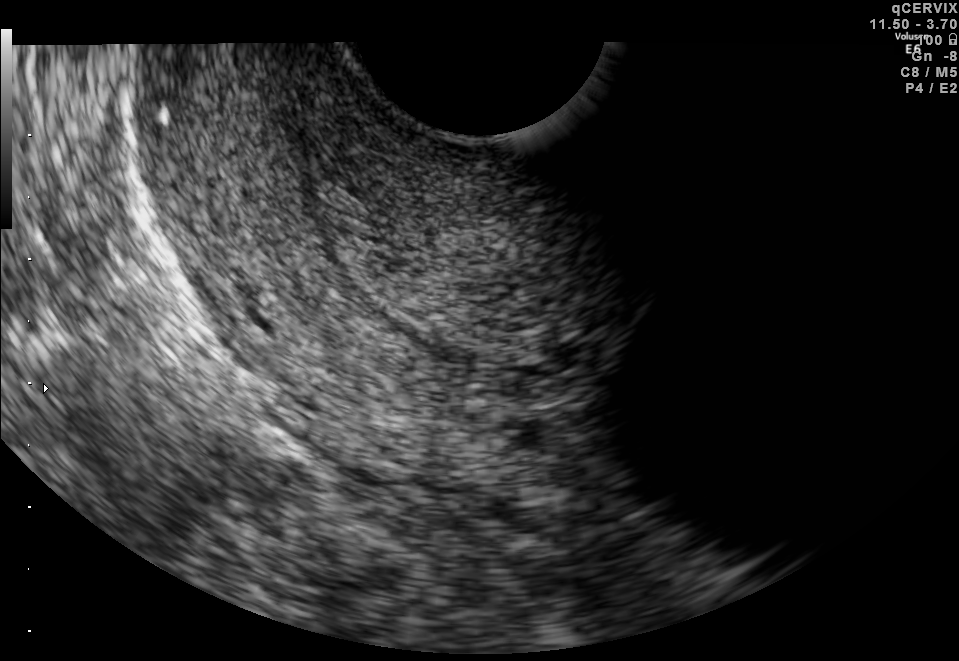
Identify the standard plane in this ultrasound image: fetal abdomen, fetal brain, fetal femur, fetal thorax, maternal cervix, or other. If it's fetal brain and one of the three standard brain planes (trans-thalamic, trans-cerebellum, trans-ventricular), name which.

Maternal cervix